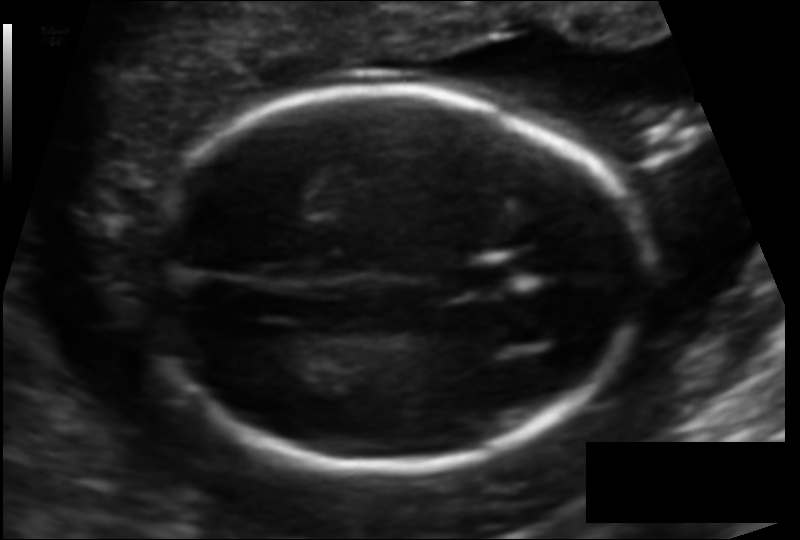
From this fetal ultrasound, estimate the head circumference (image width 91.5 mm).

Head circumference: 162.0 mm.